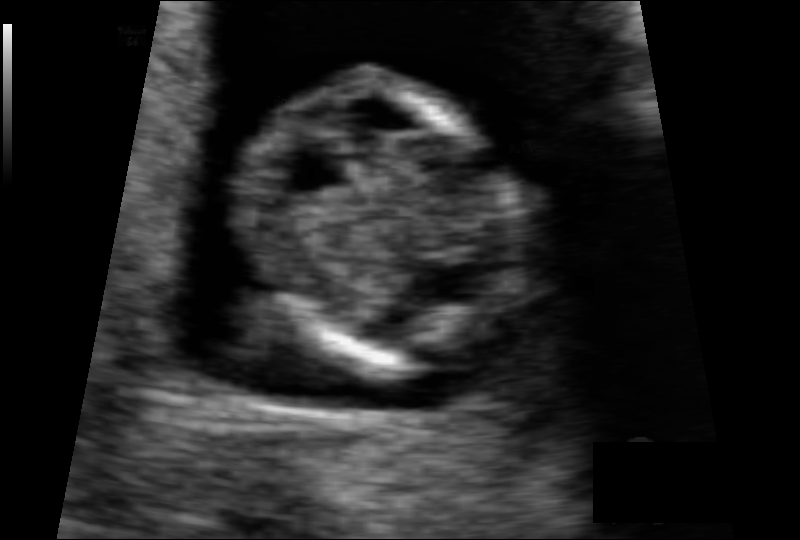
Fetal head ultrasound. Image width: 59.9 mm. Where is the fetal head?

Head bounding box: [237,78,533,373]